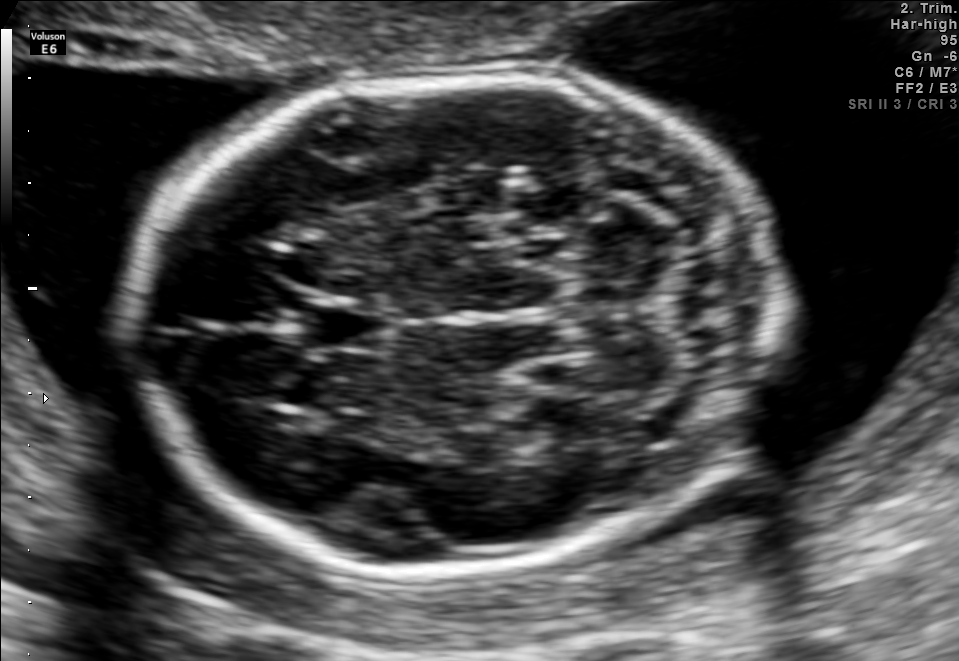
In this fetal brain, trans-cerebellum plane, give bounding boxes for the head outline, cavum septum pellucidum (CSP), and lateral ventricle (LV), where visible.

Head: [133,70,778,569]
CSP: [294,297,389,353]